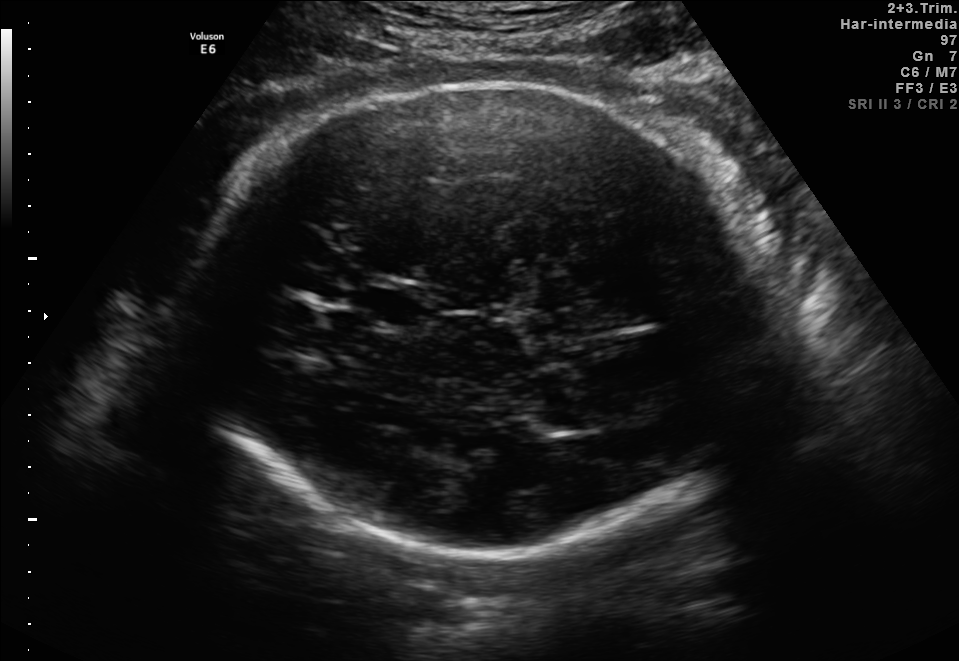
Fetal brain, trans-thalamic plane. Where is the cavum septum pellucidum?

CSP bounding box: [364,286,416,325]